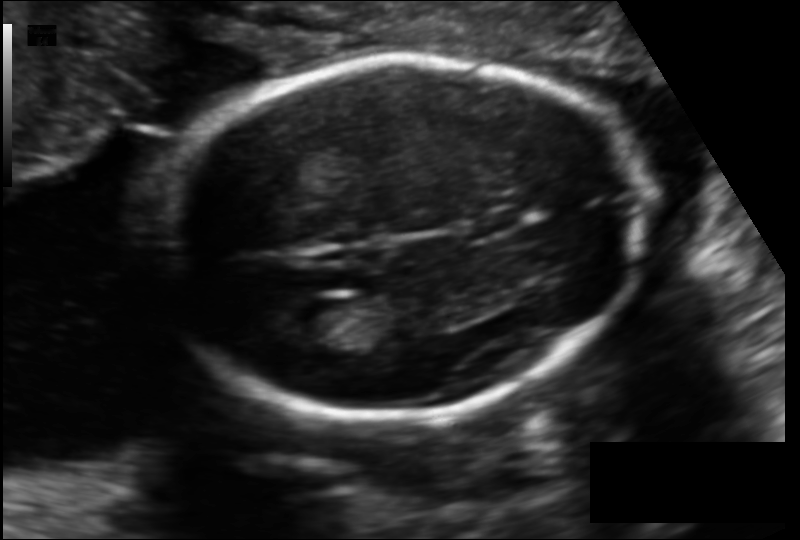
Measure the fetal head circumference shown in this ultrasound image. Image width: 102.8 mm.

Head circumference: 176.3 mm.